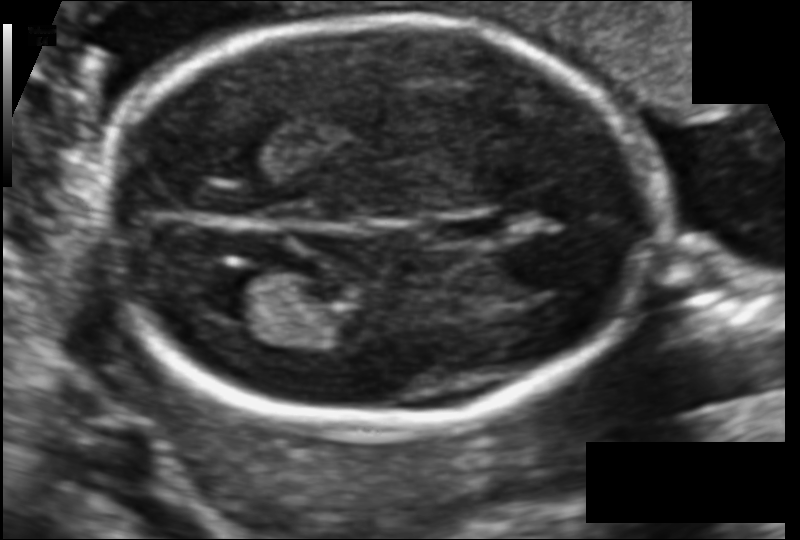
Fetal head ultrasound. Image width: 84.6 mm. Locate the lateral ventricle.

Lateral ventricle: [192,258,287,331]